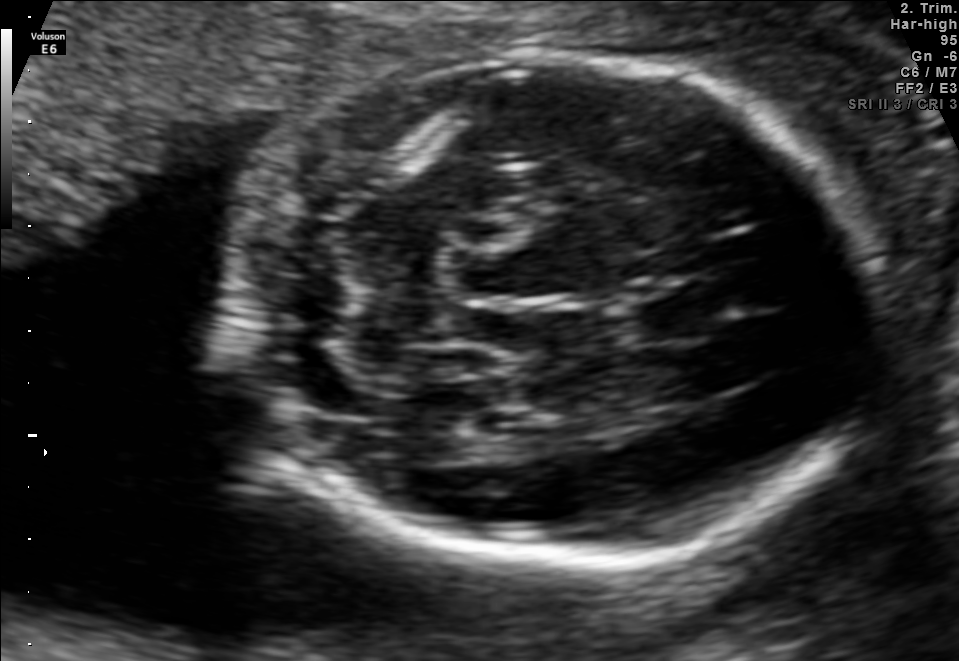
Fetal brain, trans-cerebellum plane. Give [x1,y1,x2,y2] bounding boxes for each visible structure among: fetal head, CSP, LV.

Head: [225,56,874,565]
CSP: [633,278,725,350]